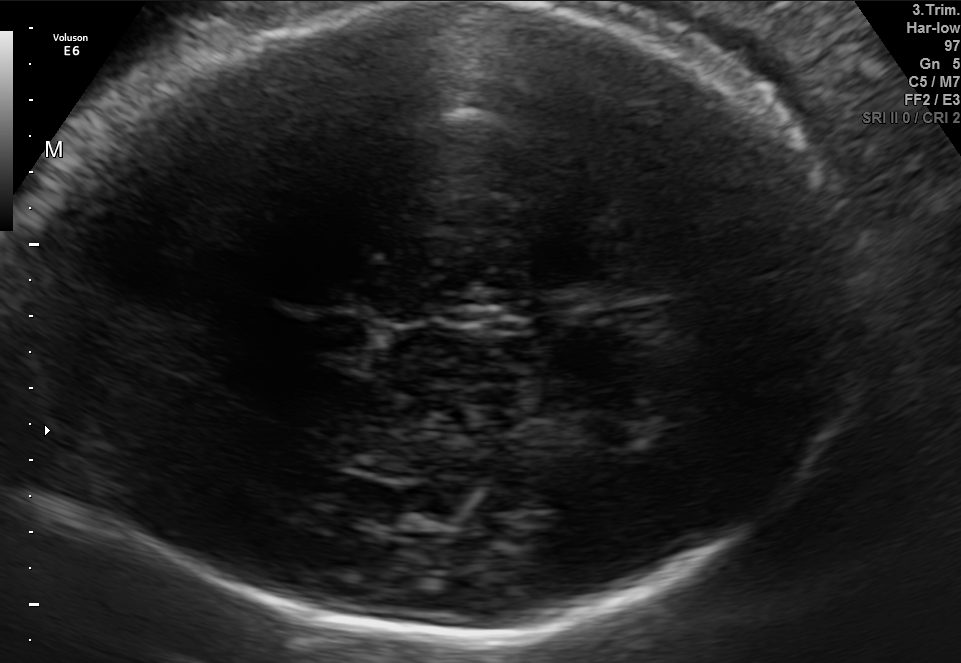
Fetal brain, trans-thalamic plane. Locate the fetal head and, if visible, the cavum septum pellucidum (CSP) and lateral ventricle (LV). Give bounding boxes as [x1,y1,x2,y2].

Head: [5,3,854,636]
CSP: [300,312,370,352]